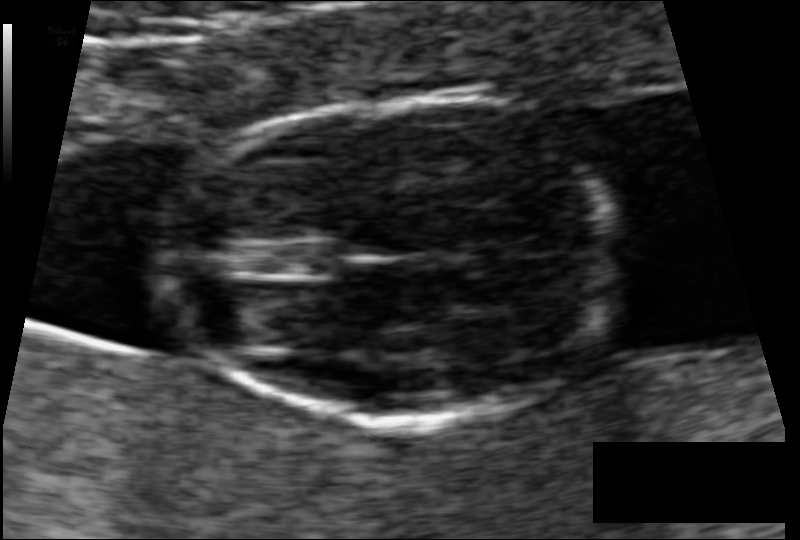
Estimate the fetal head circumference from this 2D ultrasound.

Head circumference: 77.4 mm (image width 49.5 mm).